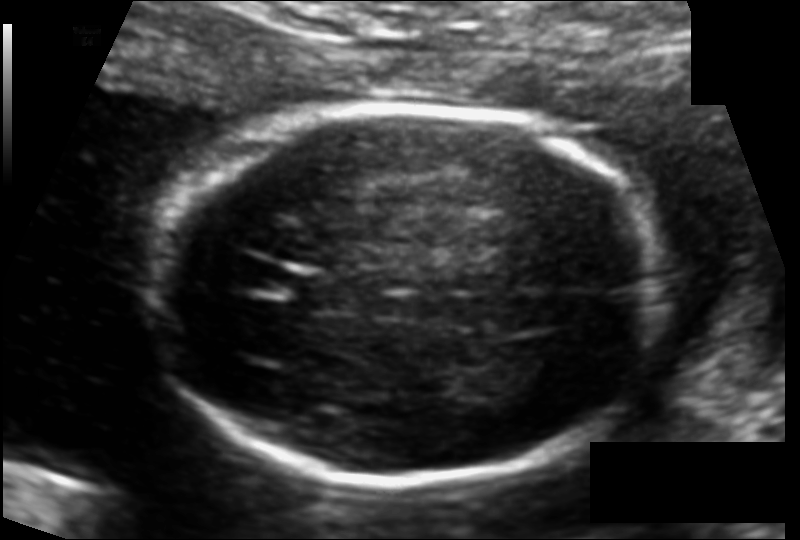
Fetal head ultrasound. Image width: 92.3 mm. Give [x1,y1,x2,y2] bounding boxes for each visible structure among: fetal head, CSP, LV.

Head: [157,109,658,483]